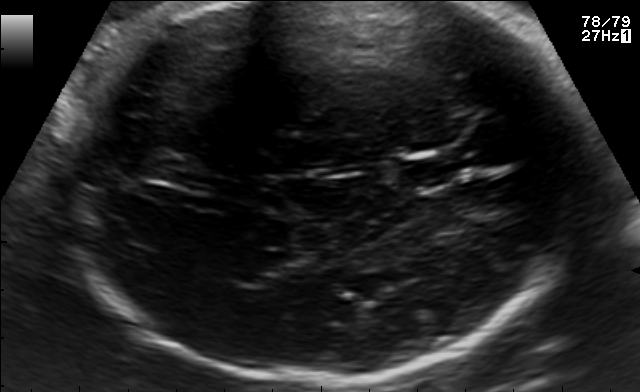
Fetal brain, trans-thalamic plane. Where is the fetal head?

Head bounding box: [57,2,607,384]